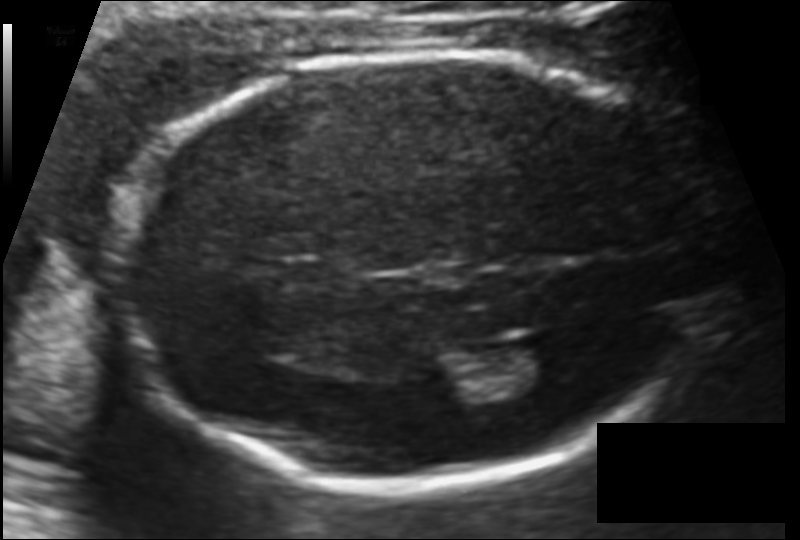
Fetal head ultrasound. Image width: 91.0 mm. Locate the fetal head and, if visible, the cavum septum pellucidum (CSP) and lateral ventricle (LV). Give bounding boxes as [x1,y1,x2,y2].

Head: [126,51,704,489]
Lateral ventricle: [492,334,577,401]